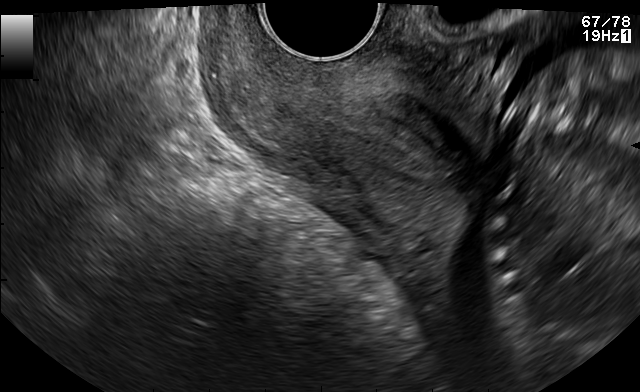
This is a 2D ultrasound frame. Does it show fetal abdomen, fetal brain, fetal femur, fetal thorax, maternal cervix, or other? If it's fetal brain and one of the three standard brain planes (trans-thalamic, trans-cerebellum, trans-ventricular), name which.

Maternal cervix